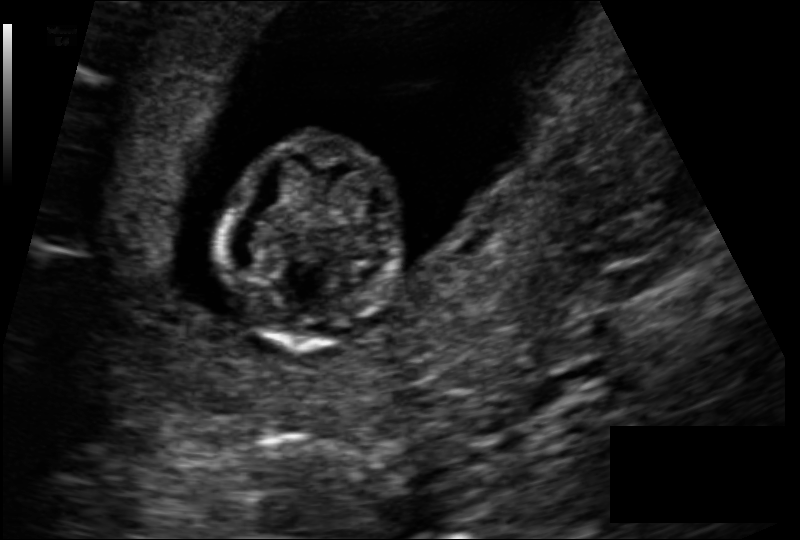
Fetal head ultrasound. Image width: 90.6 mm. Locate the fetal head and, if visible, the cavum septum pellucidum (CSP) and lateral ventricle (LV). Give bounding boxes as [x1,y1,x2,y2].

Head: [219,137,405,350]